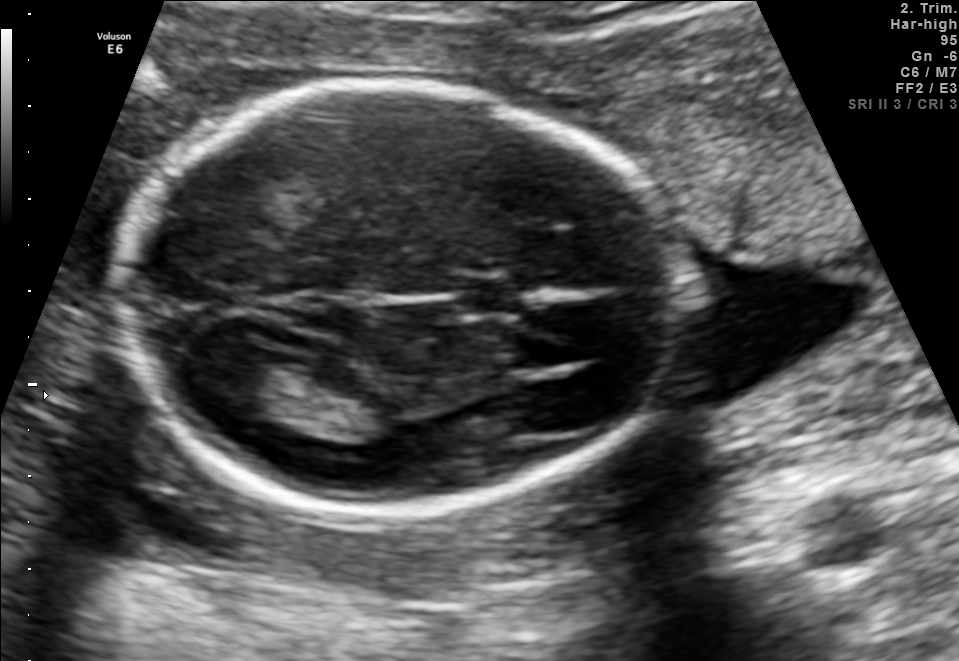
Fetal brain, trans-thalamic plane. Locate the fetal head.

Head: [117,87,684,514]